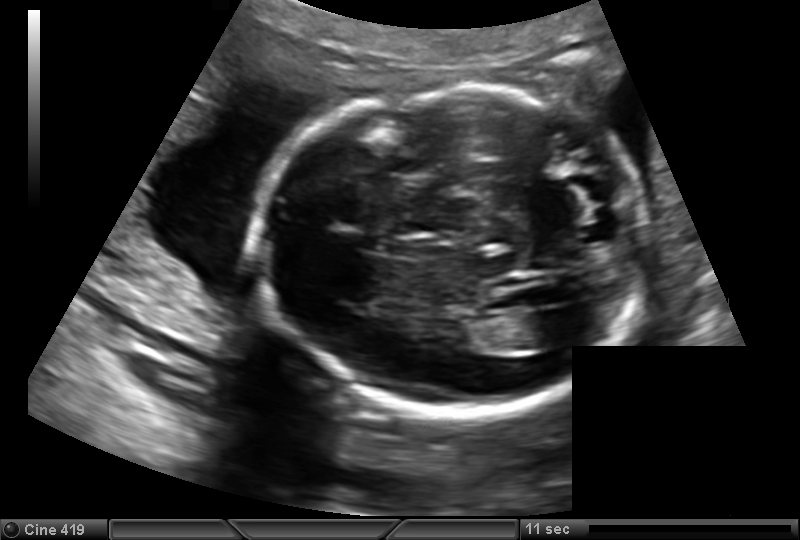
Estimate the fetal head circumference from this 2D ultrasound.

Head circumference: 176.9 mm (image width 120.7 mm).